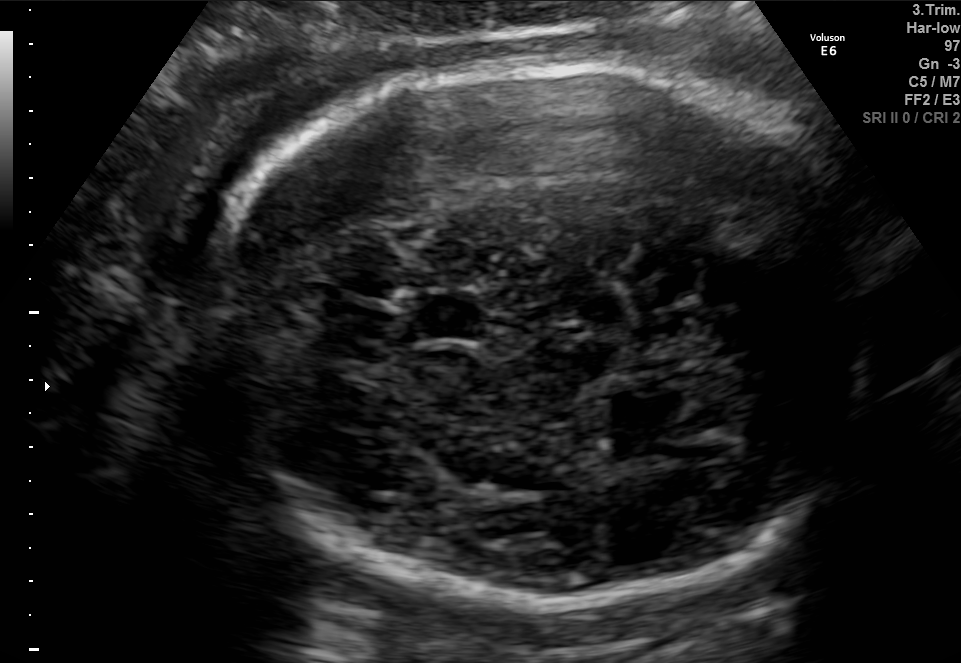
Fetal brain, trans-thalamic plane. Locate the fetal head.

Head: [191,61,894,594]